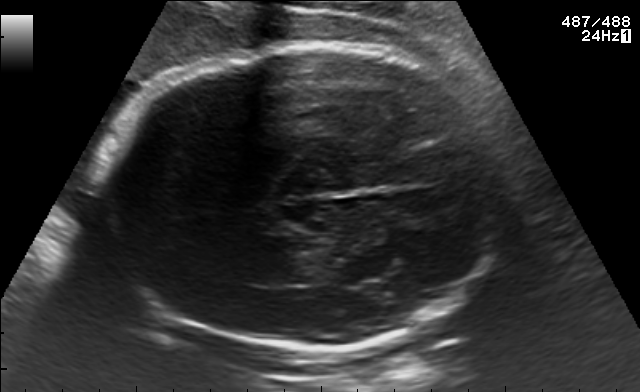
Which standard ultrasound plane is shown: fetal abdomen, fetal brain, fetal femur, fetal thorax, maternal cervix, or other? If it's fetal brain and one of the three standard brain planes (trans-thalamic, trans-cerebellum, trans-ventricular), name which.

Fetal brain (trans-thalamic plane)